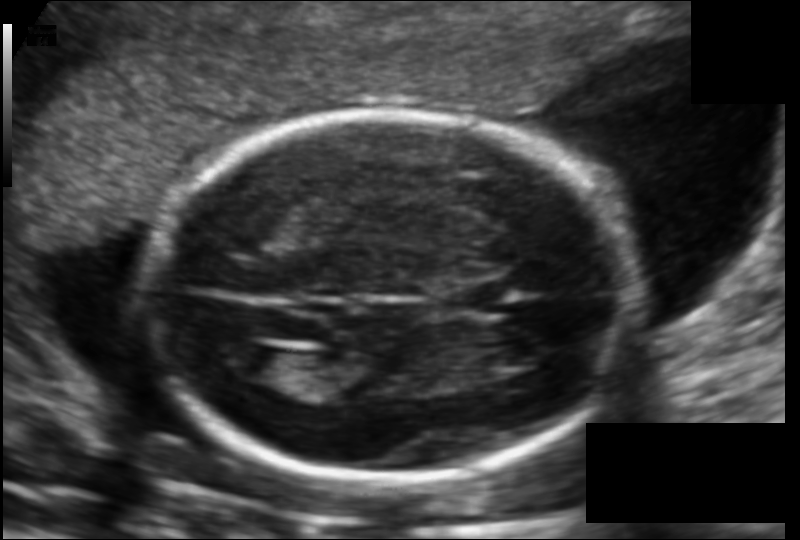
Fetal head ultrasound. Image width: 98.4 mm. Locate the cavum septum pellucidum.

CSP: [438,278,501,321]